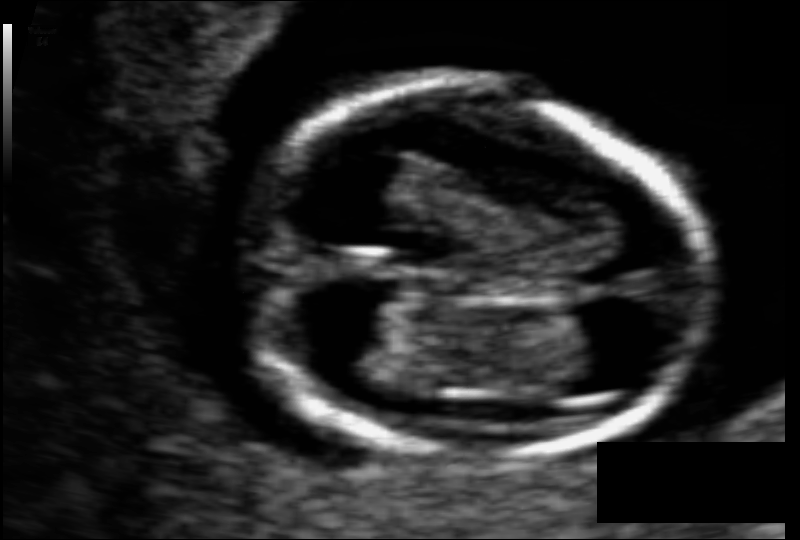
From this fetal ultrasound, estimate the head circumference (image width 50.4 mm).

Head circumference: 84.4 mm.